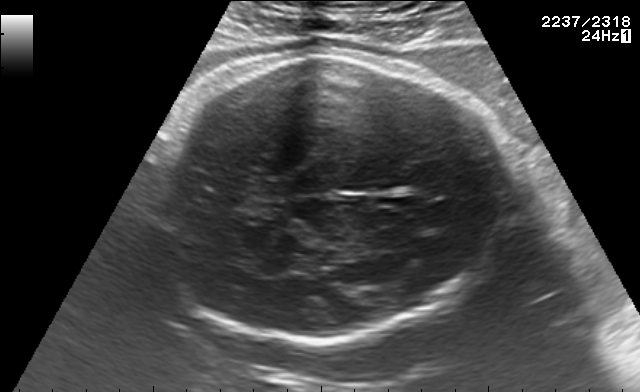
Fetal brain, trans-thalamic plane. Give [x1,y1,x2,y2] bounding boxes for each visible structure among: fetal head, CSP, LV.

Head: [147,54,509,342]